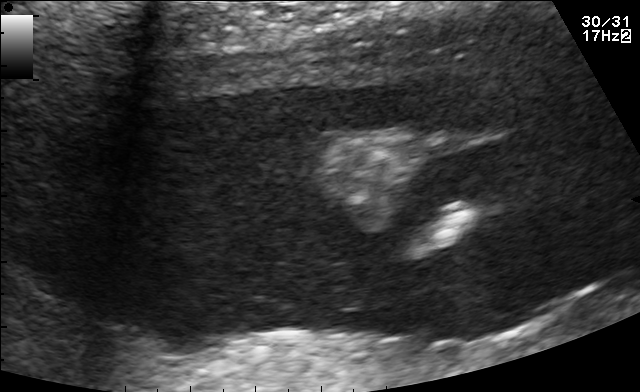
Classify this ultrasound image as one of these — fetal abdomen, fetal brain, fetal femur, fetal thorax, maternal cervix, or other. If it's fetal brain and one of the three standard brain planes (trans-thalamic, trans-cerebellum, trans-ventricular), name which.

Other